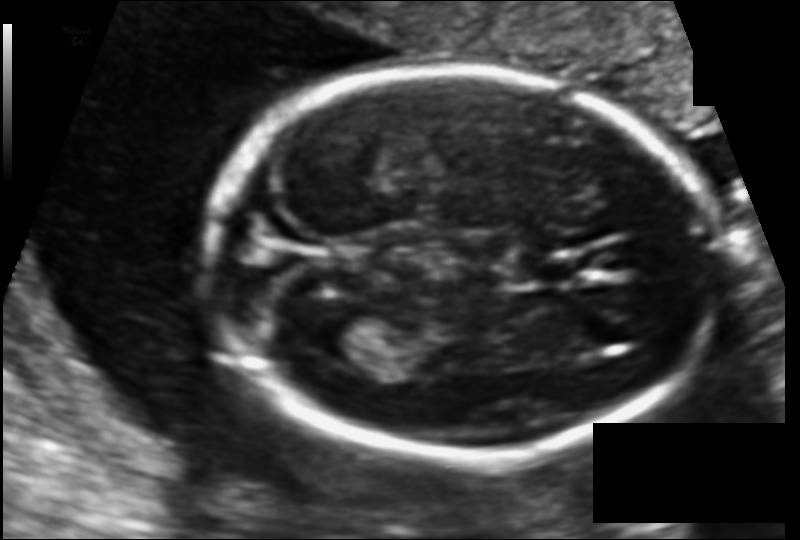
In this fetal head ultrasound, give the bounding box of the lateral ventricle. Image width: 86.7 mm.

[300,297,382,367]